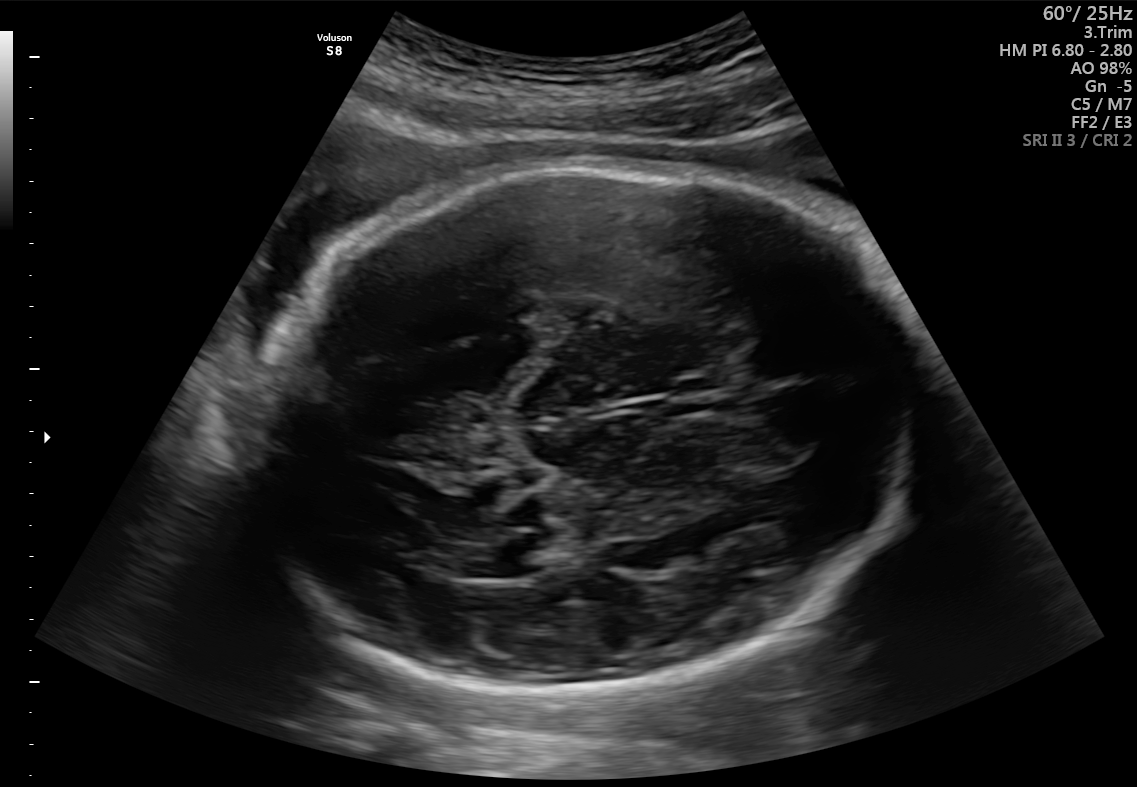
Fetal brain, trans-ventricular plane. Give [x1,y1,x2,y2] bounding boxes for each visible structure among: fetal head, CSP, LV.

Head: [241,155,922,701]